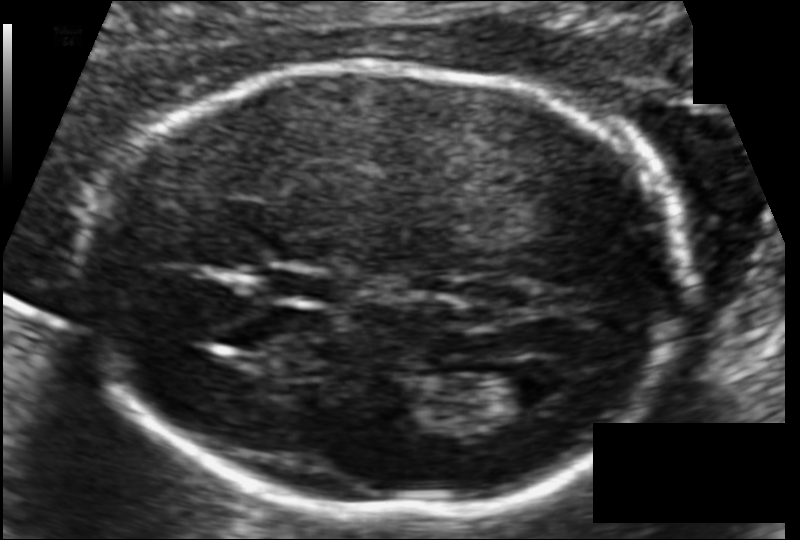
Fetal head ultrasound. Image width: 81.8 mm. Locate the fetal head and, if visible, the cavum septum pellucidum (CSP) and lateral ventricle (LV). Give bounding boxes as [x1,y1,x2,y2].

Head: [85,66,683,510]
CSP: [259,267,336,303]
Lateral ventricle: [478,350,571,420]